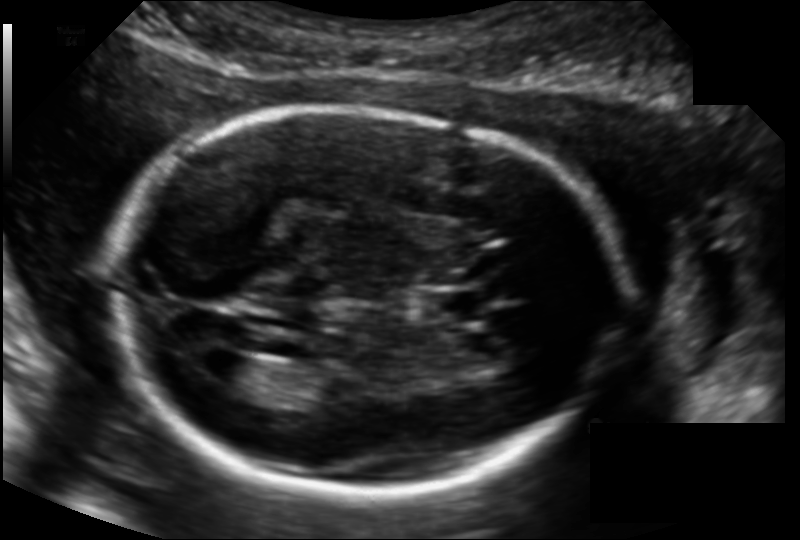
What is the fetal head circumference? Image width is 107.7 mm.

193.8 mm